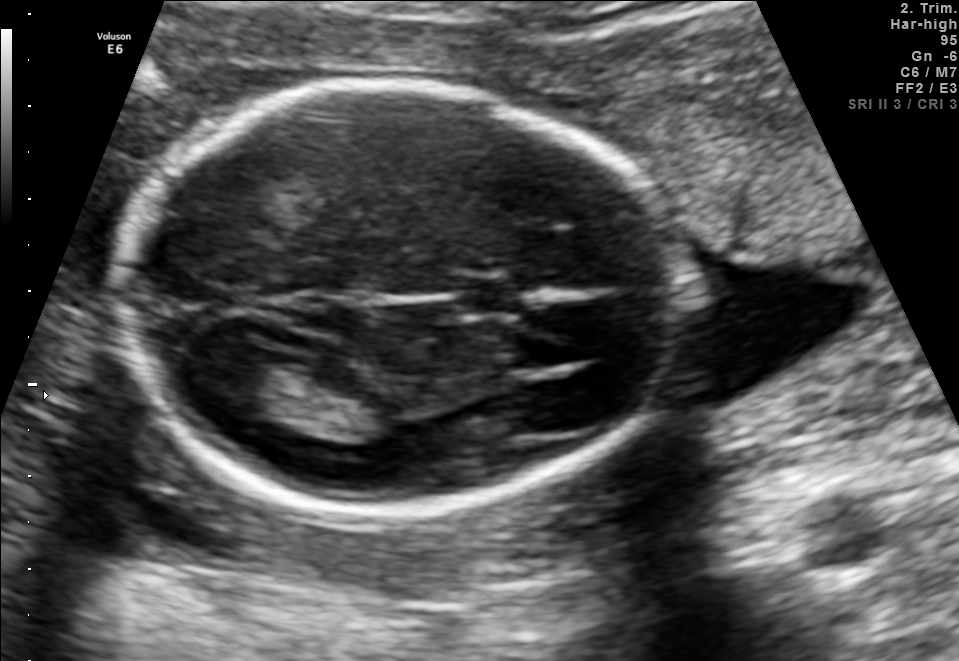
Fetal brain, trans-thalamic plane. Where is the cavum septum pellucidum?

CSP bounding box: [453,278,522,313]